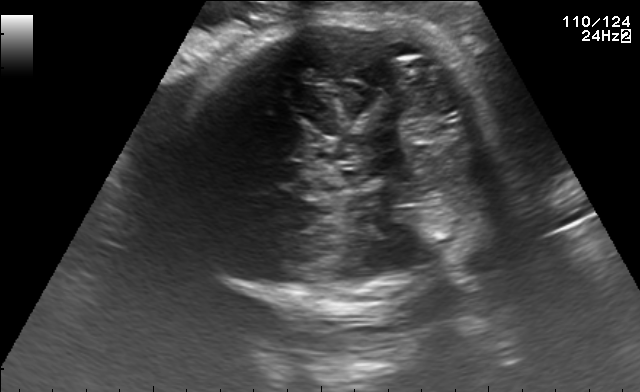
Fetal brain, trans-thalamic plane. Where is the fetal head?

Head bounding box: [172,17,495,305]